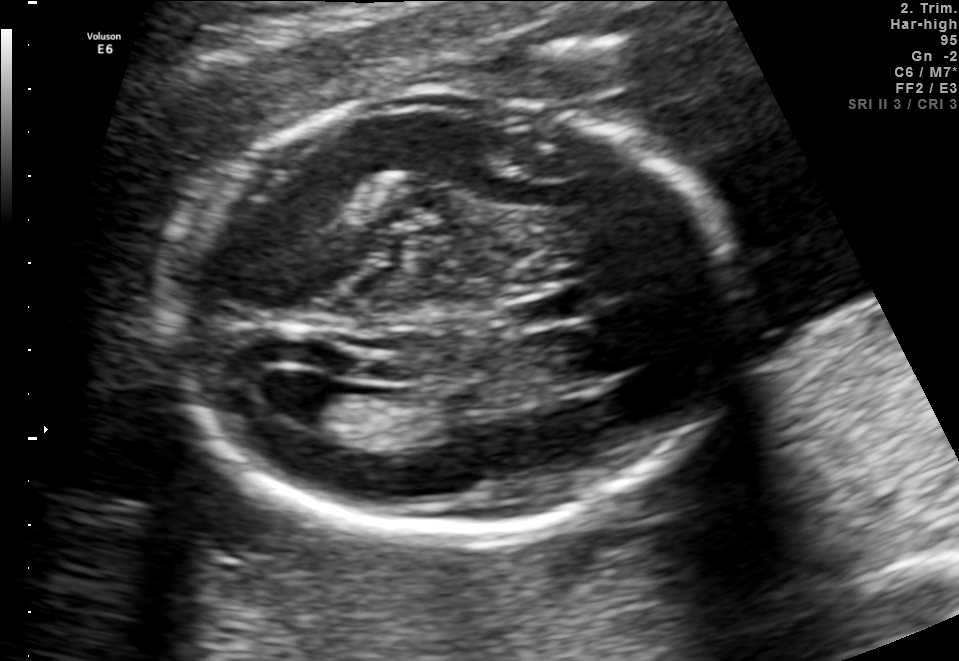
Fetal brain, trans-ventricular plane. Where is the cavum septum pellucidum?

CSP bounding box: [500,283,603,340]